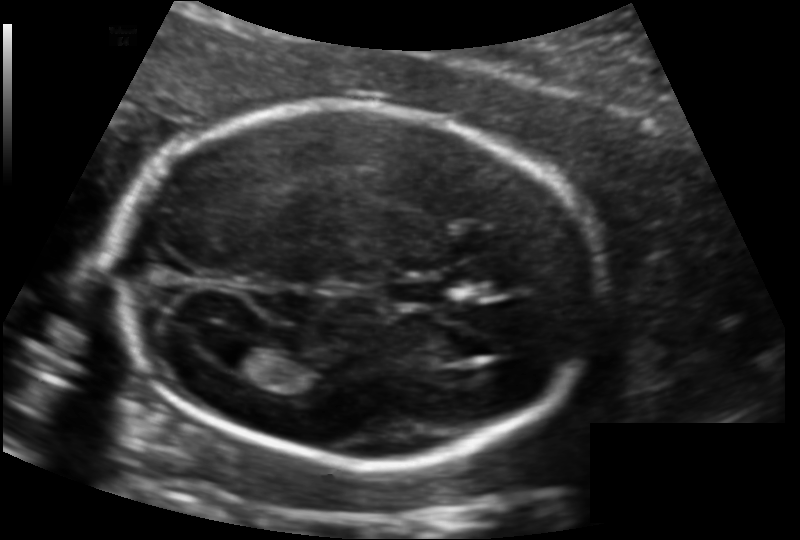
Fetal head ultrasound. Image width: 107.1 mm. Locate the fetal head and, if visible, the cavum septum pellucidum (CSP) and lateral ventricle (LV). Give bounding boxes as [x1,y1,x2,y2].

Head: [115,104,595,466]
CSP: [392,278,448,306]
Lateral ventricle: [214,338,280,382]